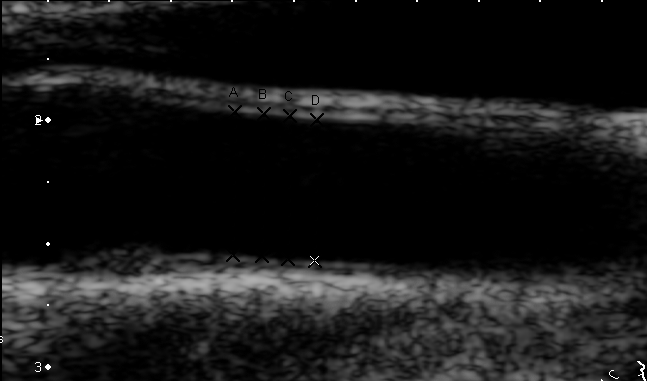
This is a 2D ultrasound frame. Does it show fetal abdomen, fetal brain, fetal femur, fetal thorax, maternal cervix, or other? If it's fetal brain and one of the three standard brain planes (trans-thalamic, trans-cerebellum, trans-ventricular), name which.

Other